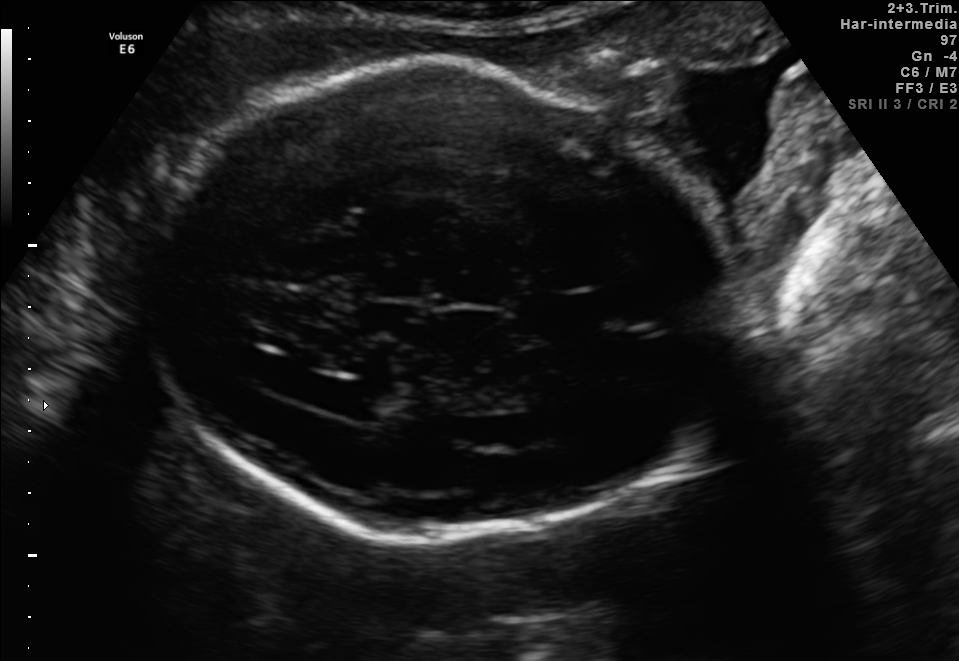
Which standard ultrasound plane is shown: fetal abdomen, fetal brain, fetal femur, fetal thorax, maternal cervix, or other? If it's fetal brain and one of the three standard brain planes (trans-thalamic, trans-cerebellum, trans-ventricular), name which.

Fetal brain (trans-ventricular plane)